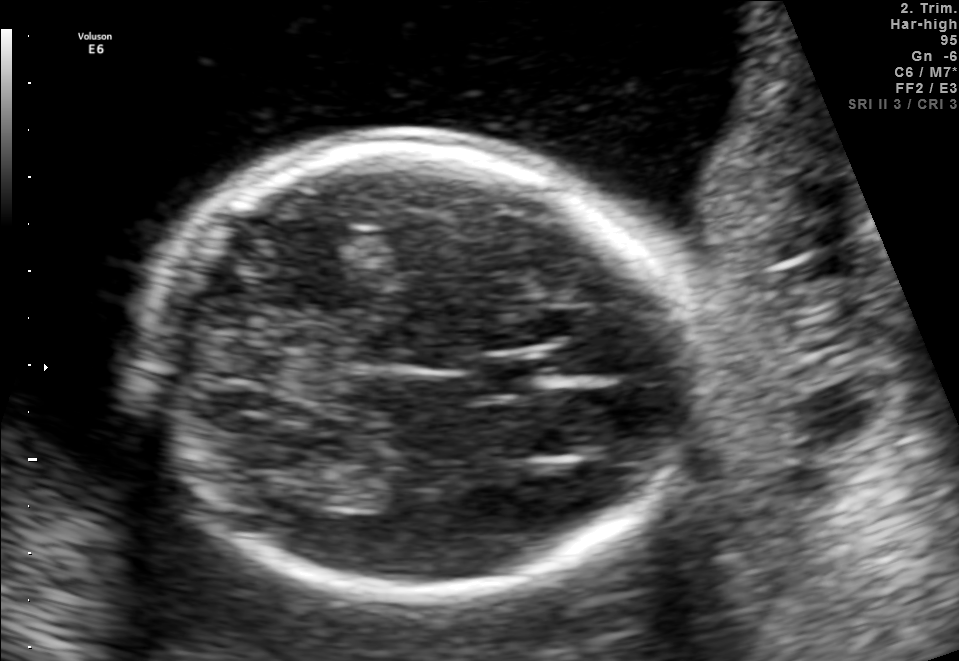
This is a 2D ultrasound frame. Does it show fetal abdomen, fetal brain, fetal femur, fetal thorax, maternal cervix, or other? If it's fetal brain and one of the three standard brain planes (trans-thalamic, trans-cerebellum, trans-ventricular), name which.

Fetal brain (trans-thalamic plane)